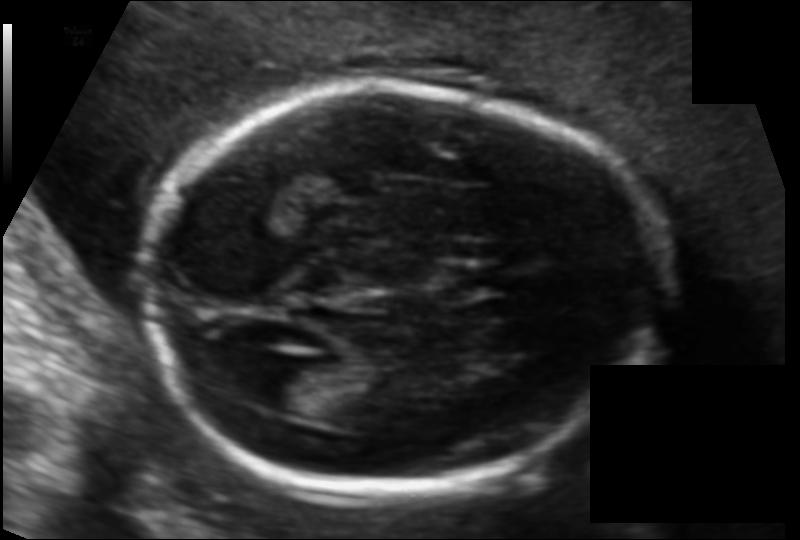
In this fetal head ultrasound, give the bounding box of the lateral ventricle. Image width: 88.8 mm.

[238,355,329,421]